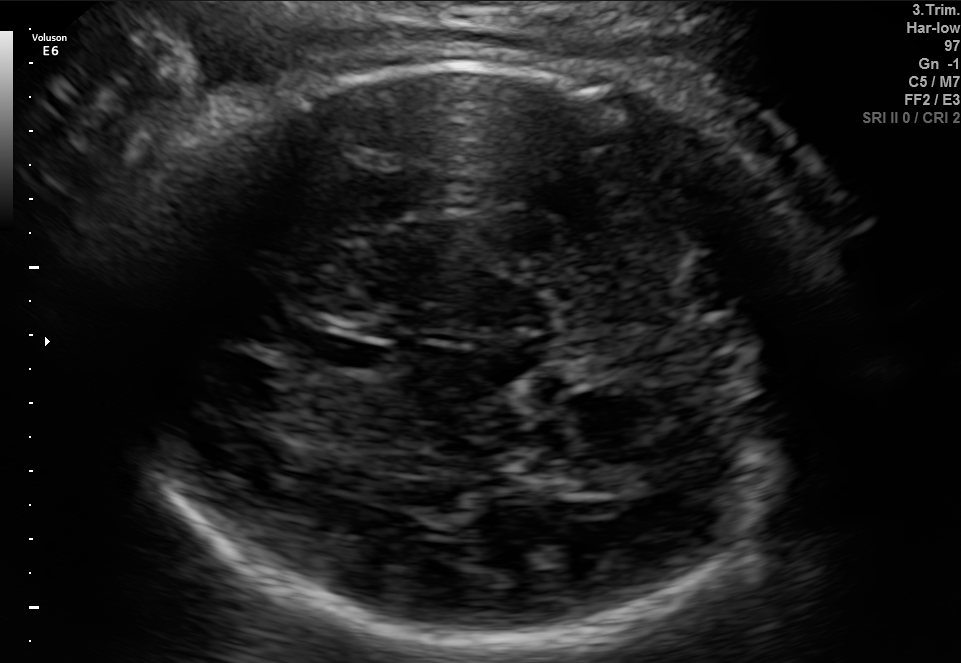
Fetal brain, trans-thalamic plane. Locate the fetal head.

Head: [107,60,824,655]